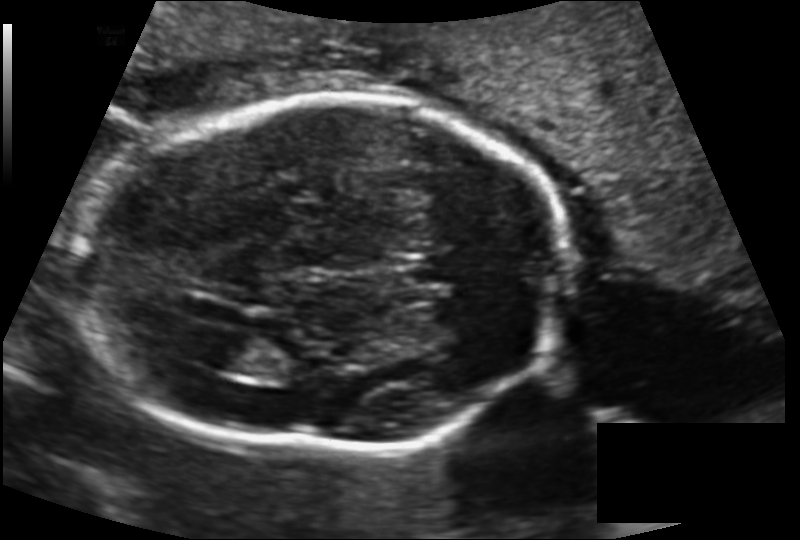
Estimate the fetal head circumference from this 2D ultrasound.

Head circumference: 194.6 mm (image width 114.0 mm).